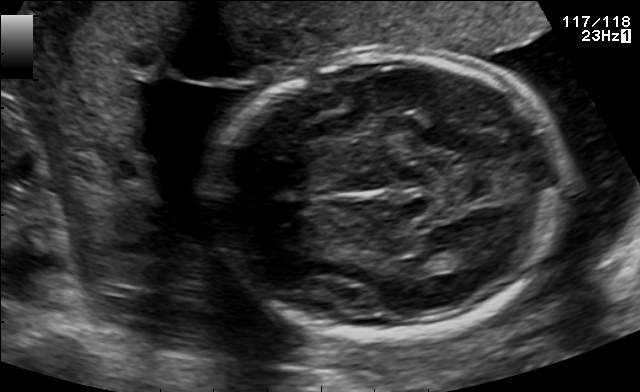
Fetal brain, trans-thalamic plane. Locate the lateral ventricle.

Lateral ventricle: [415,242,473,278]